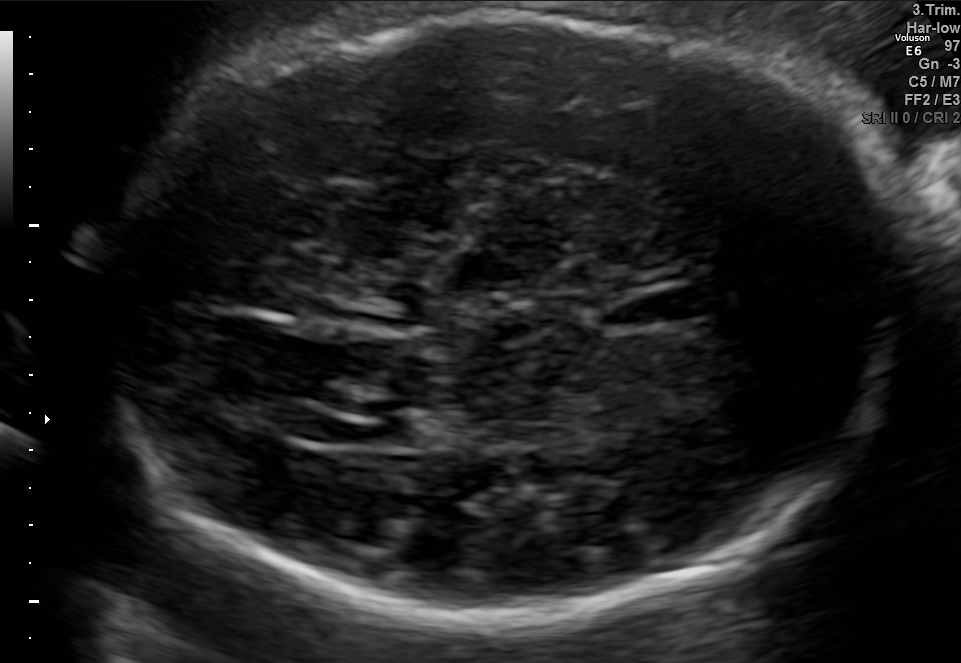
Identify the standard plane in this ultrasound image: fetal abdomen, fetal brain, fetal femur, fetal thorax, maternal cervix, or other. If it's fetal brain and one of the three standard brain planes (trans-thalamic, trans-cerebellum, trans-ventricular), name which.

Fetal brain (trans-ventricular plane)